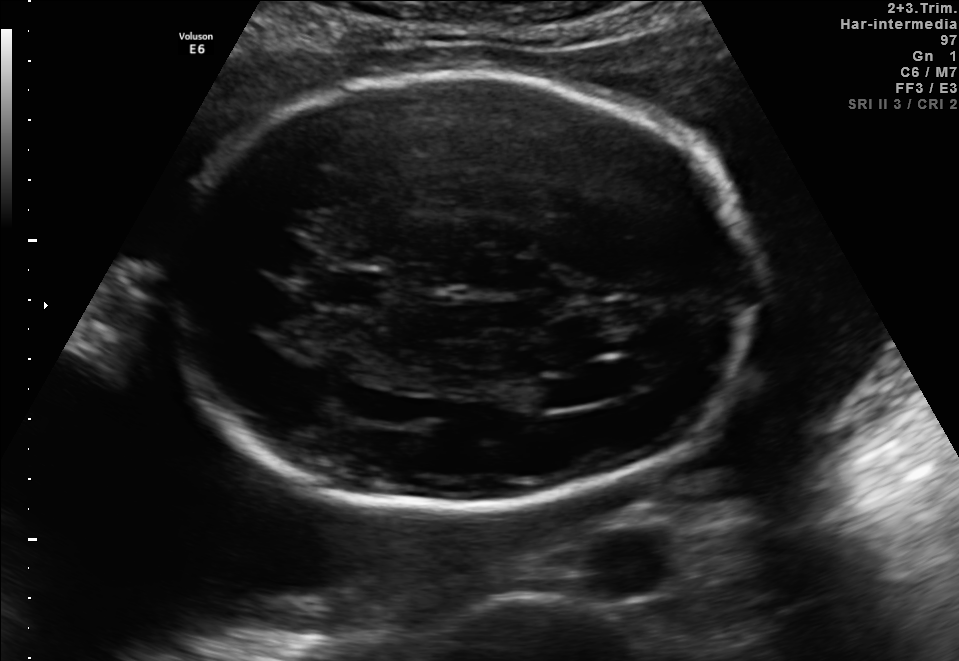
In this fetal brain, trans-ventricular plane, give the bounding box of the lateral ventricle.

[531,375,590,413]